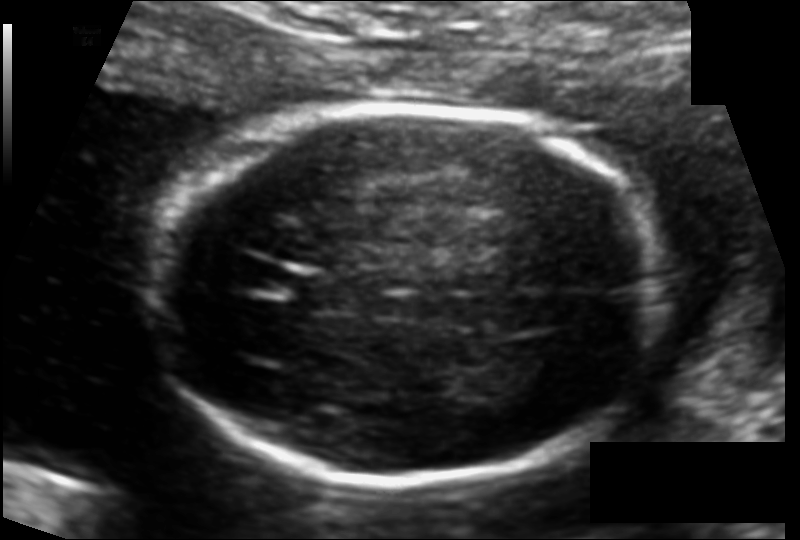
In this fetal head ultrasound, give the bounding box of the fetal head. Image width: 92.3 mm.

[157,109,658,483]